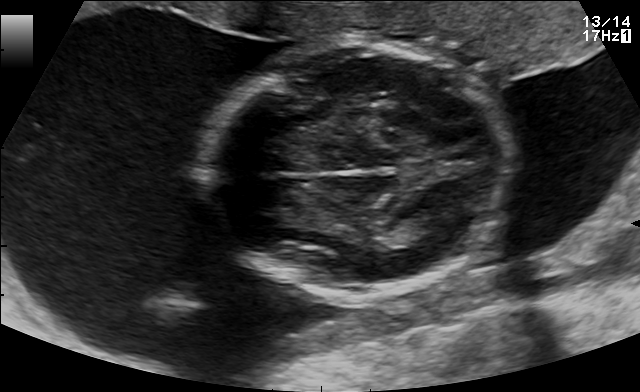
In this fetal brain, trans-thalamic plane, give the bounding box of the lateral ventricle.

[395,202,453,245]